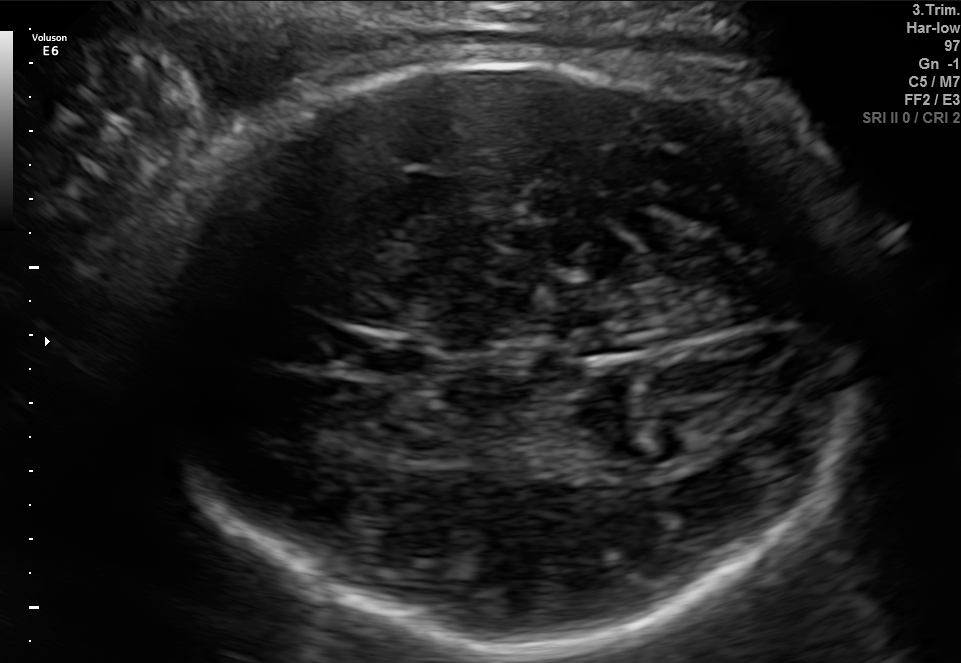
In this fetal brain, trans-thalamic plane, give the bounding box of the cavum septum pellucidum.

[334,329,431,385]